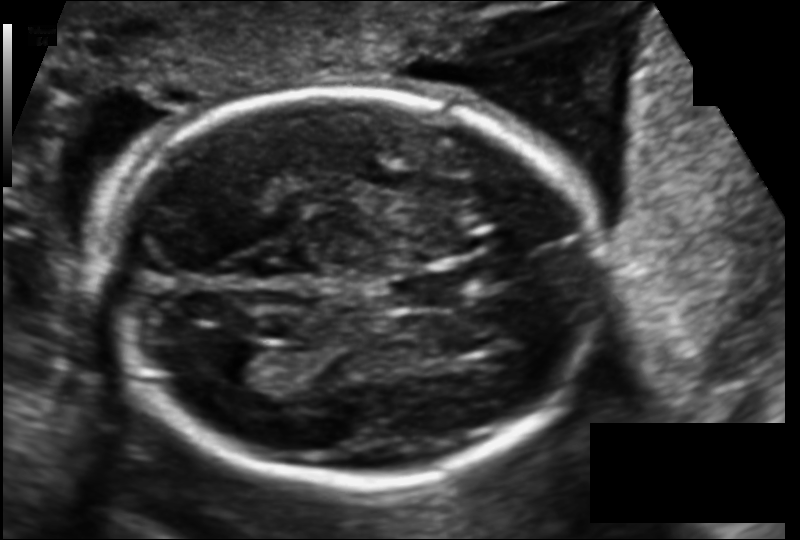
Fetal head ultrasound. Image width: 104.3 mm. Locate the cavum septum pellucidum.

CSP: [386,266,466,313]